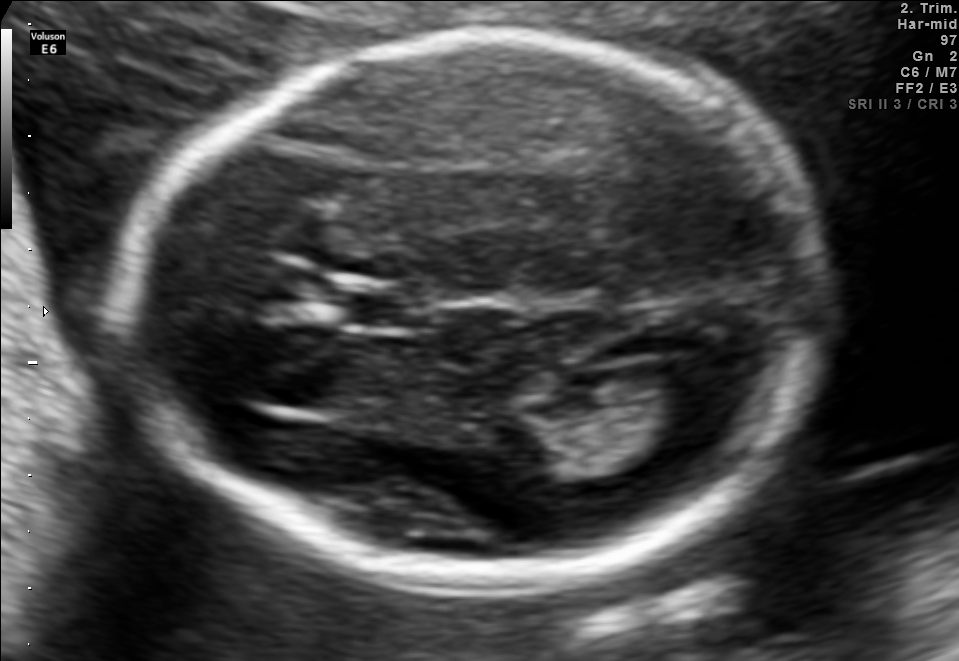
Fetal brain, trans-ventricular plane. Where is the fetal head?

Head bounding box: [131,22,840,589]